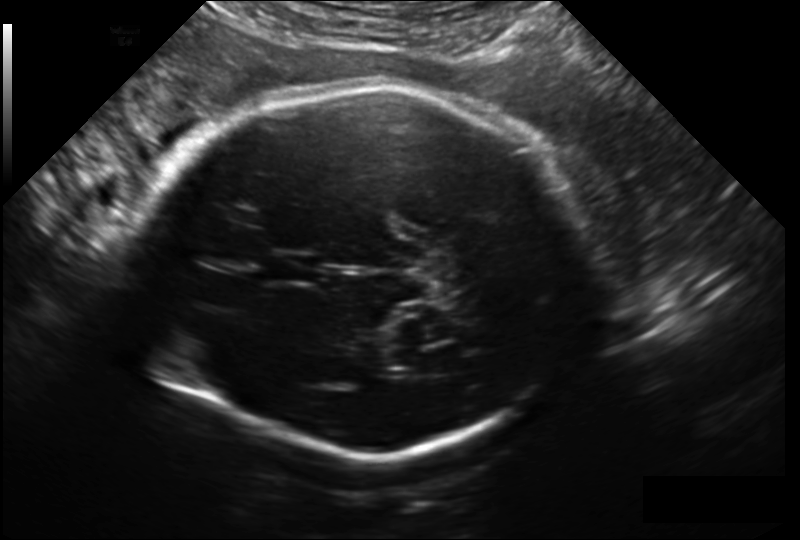
Fetal head ultrasound. Image width: 167.2 mm. Where is the cavum septum pellucidum?

CSP bounding box: [266,251,320,284]